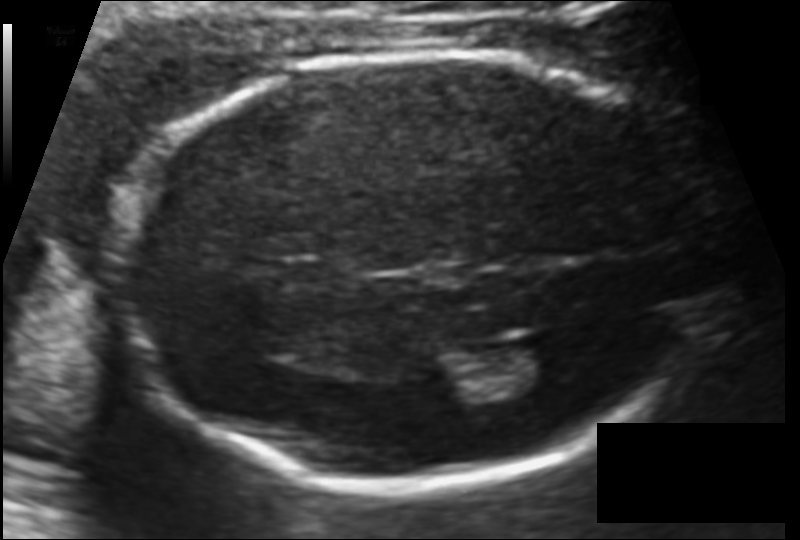
From this fetal ultrasound, estimate the head circumference (image width 91.0 mm).

Head circumference: 190.9 mm.